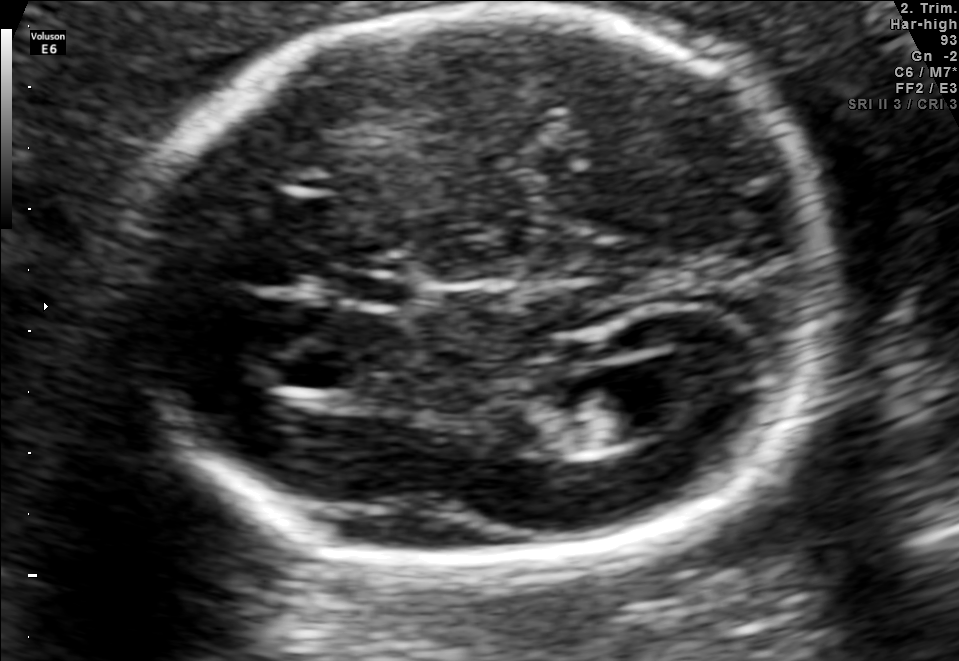
Fetal brain, trans-ventricular plane. Give [x1,y1,x2,y2] bounding boxes for each visible structure among: fetal head, CSP, LV.

Head: [112,4,851,579]
CSP: [333,269,420,316]
Lateral ventricle: [570,359,704,453]